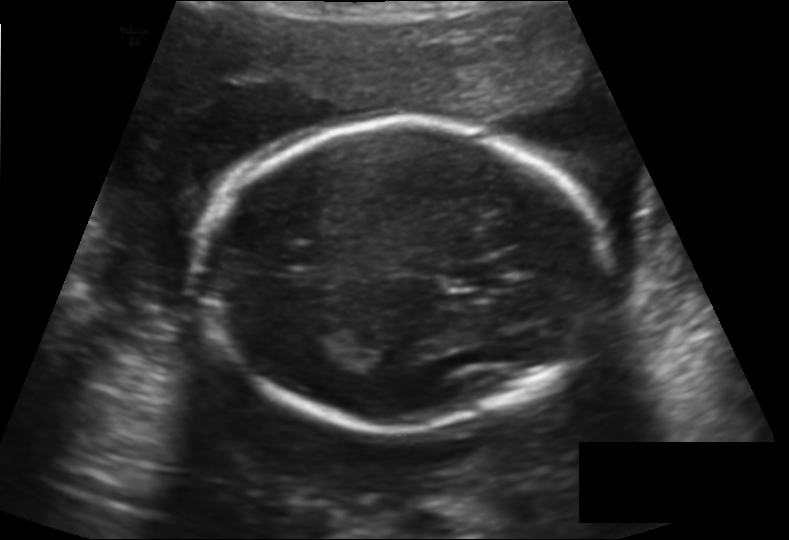
Estimate the fetal head circumference from this 2D ultrasound.

Head circumference: 184.8 mm (image width 124.3 mm).